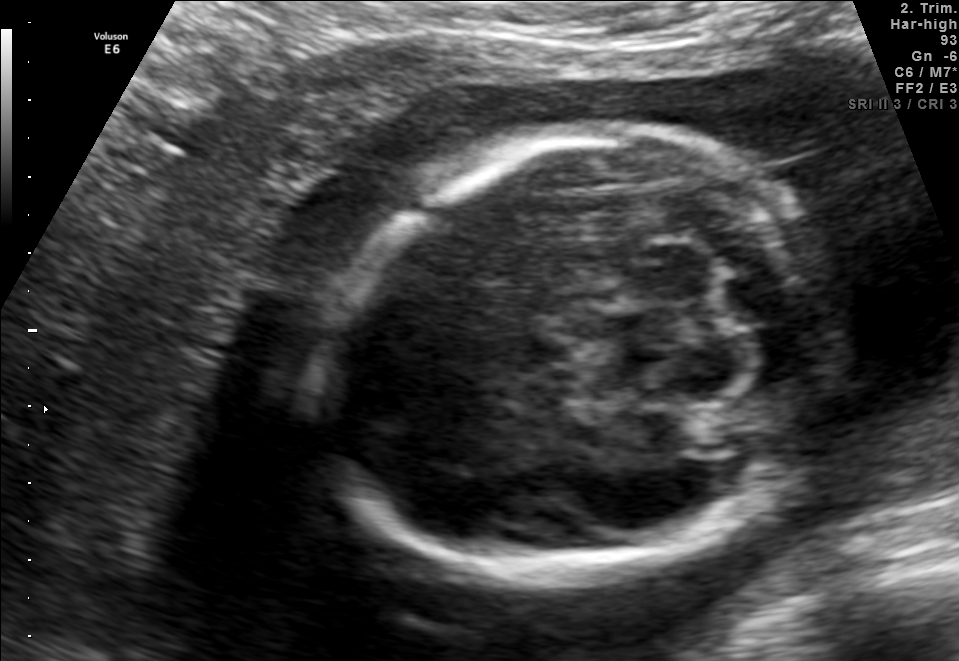
In this fetal brain, trans-cerebellum plane, give the bounding box of the fetal head.

[323,127,826,582]